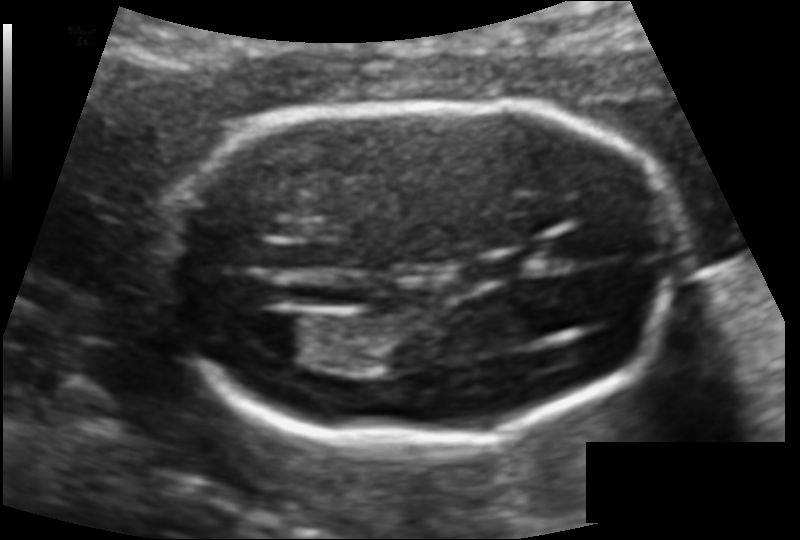
In this fetal head ultrasound, give the bounding box of the lateral ventricle. Image width: 87.1 mm.

[229,307,312,359]